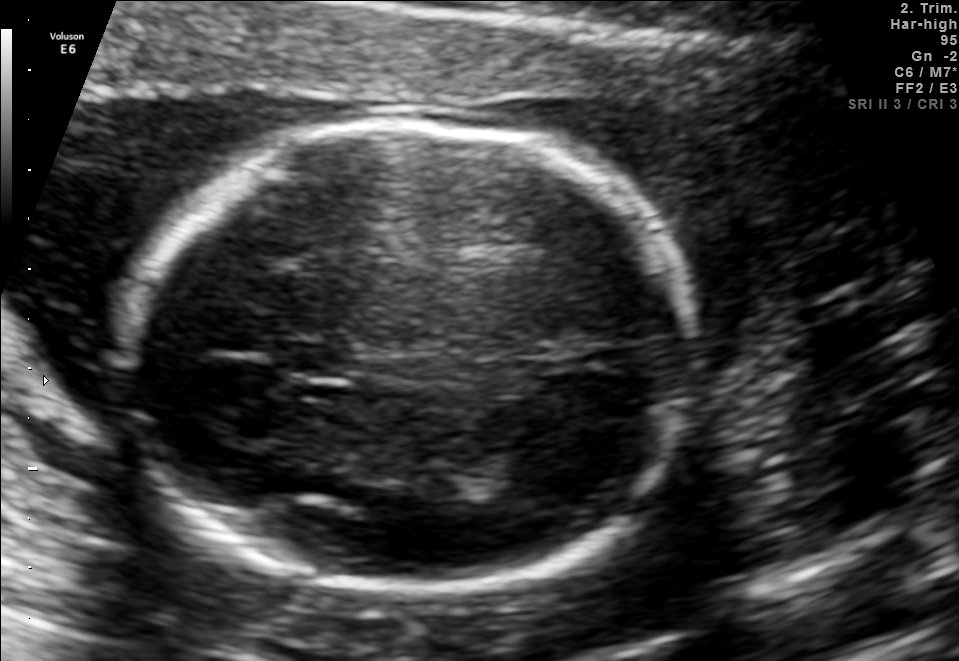
Fetal brain, trans-thalamic plane. Locate the fetal head.

Head: [110,121,697,586]